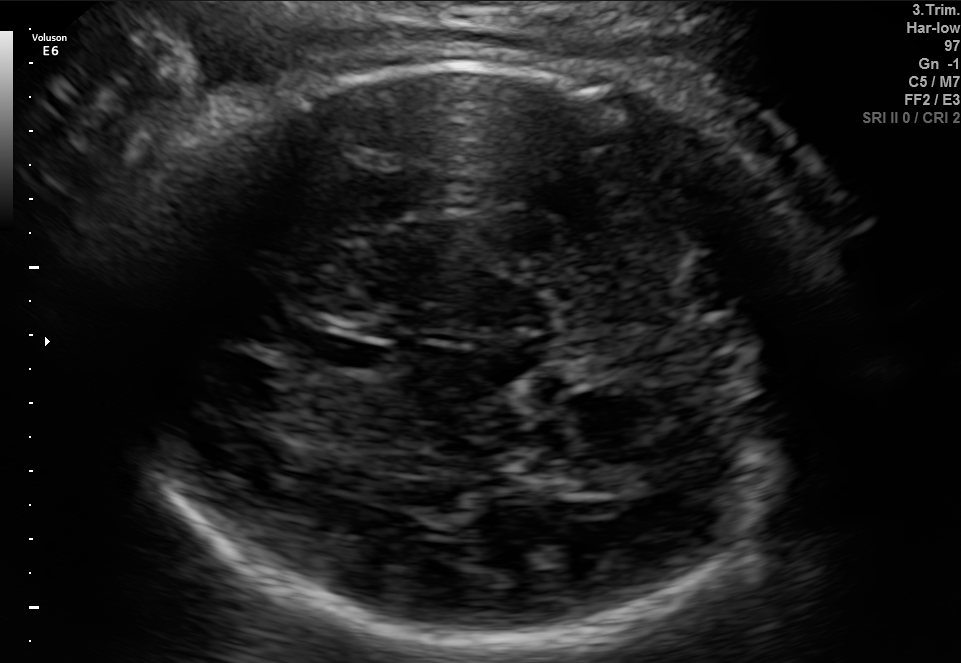
Fetal brain, trans-thalamic plane. Locate the cavum septum pellucidum.

CSP: [306,332,392,375]